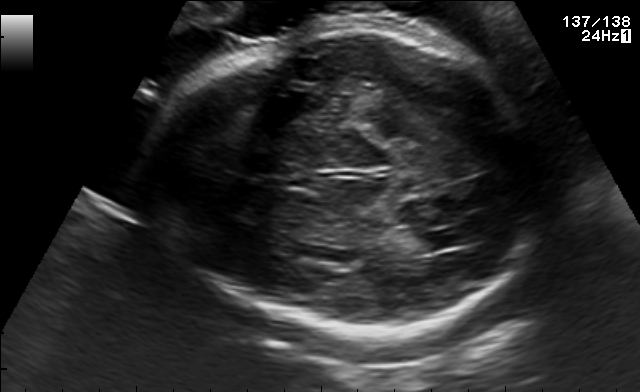
In this fetal brain, trans-thalamic plane, give bounding boxes for the head outline, cavum septum pellucidum (CSP), and lateral ventricle (LV), where visible.

Head: [151,24,539,342]
Lateral ventricle: [411,224,474,255]